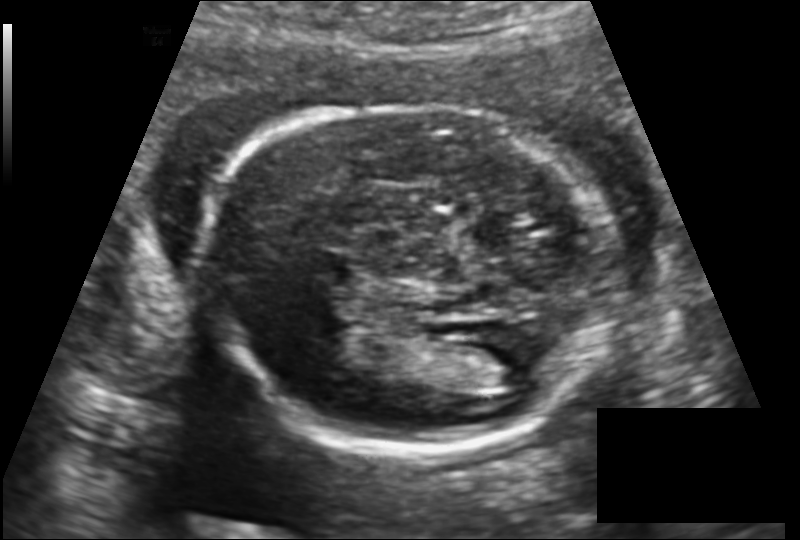
Measure the fetal head circumference shown in this ultrasound image. Image width: 111.5 mm.

Head circumference: 171.1 mm.